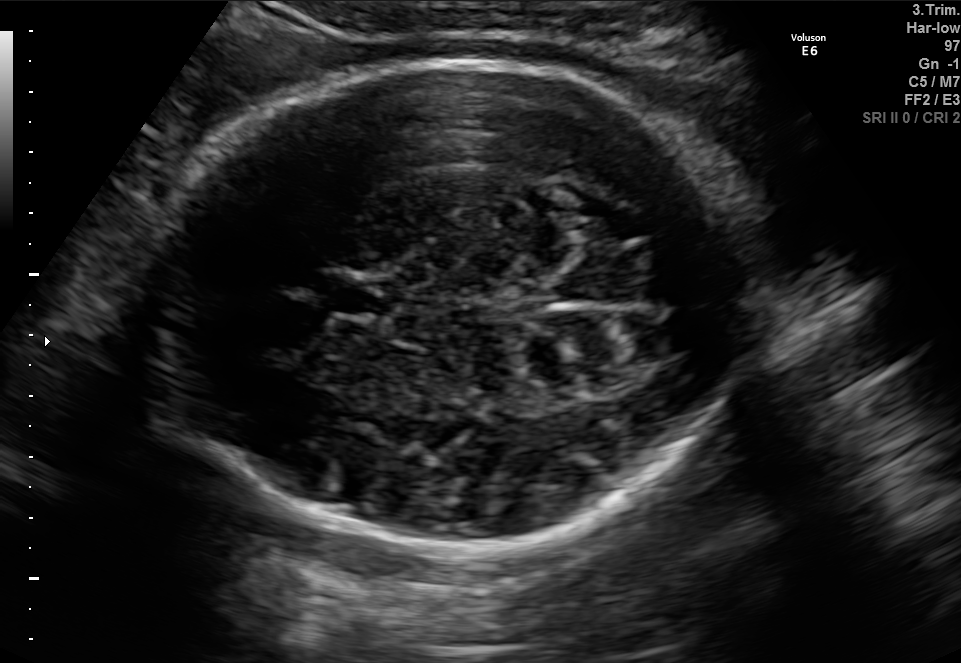
Fetal brain, trans-thalamic plane. Locate the fetal head and, if visible, the cavum septum pellucidum (CSP) and lateral ventricle (LV). Give bounding boxes as [x1,y1,x2,y2].

Head: [140,56,769,551]
CSP: [320,278,383,319]